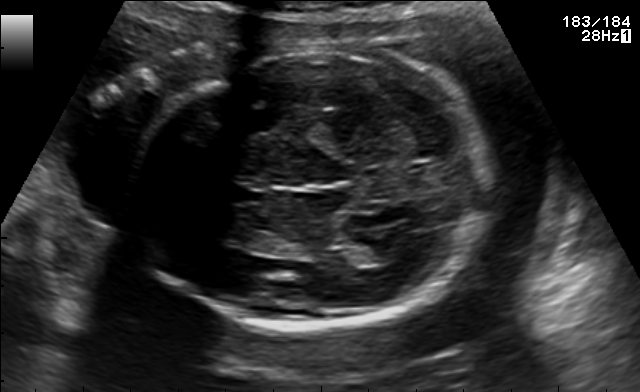
Fetal brain, trans-thalamic plane. Locate the cavum septum pellucidum.

CSP: [234,187,263,202]